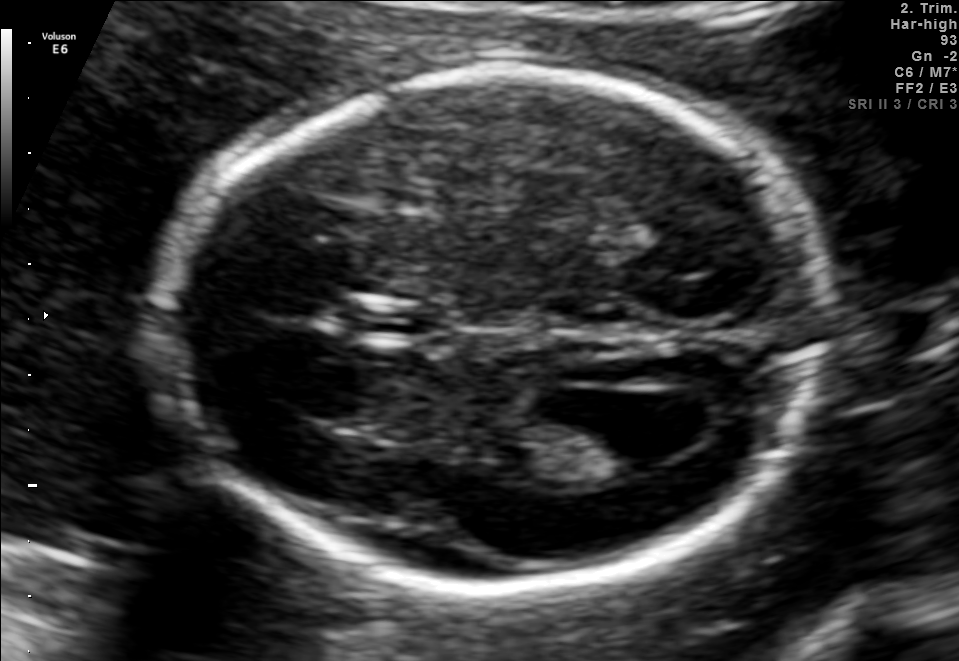
Fetal brain, trans-ventricular plane. Where is the fetal head?

Head bounding box: [162,62,845,599]